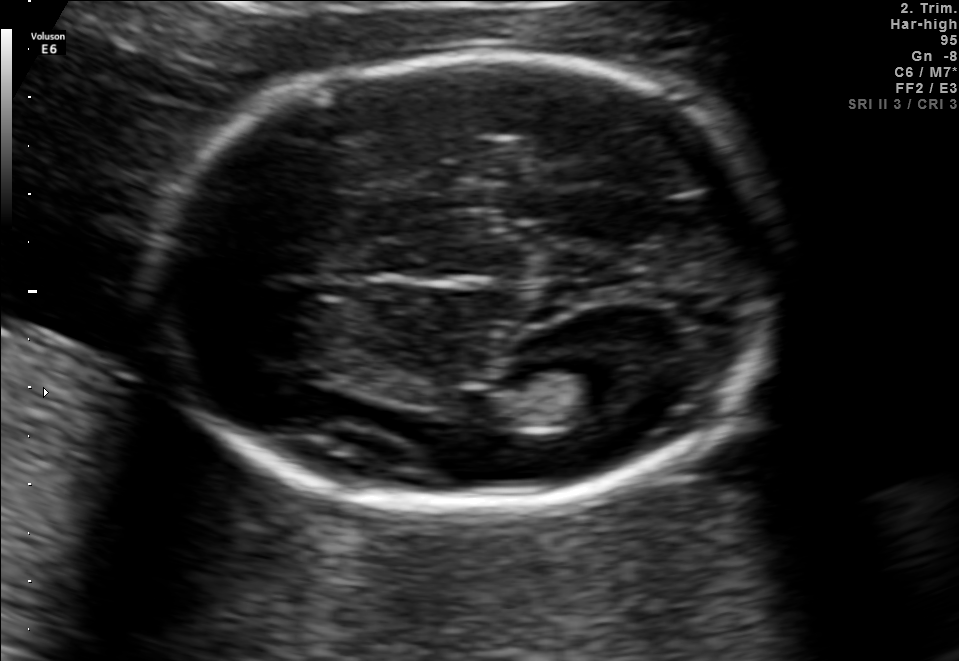
In this fetal brain, trans-thalamic plane, give the bounding box of the lateral ventricle.

[526,341,659,431]